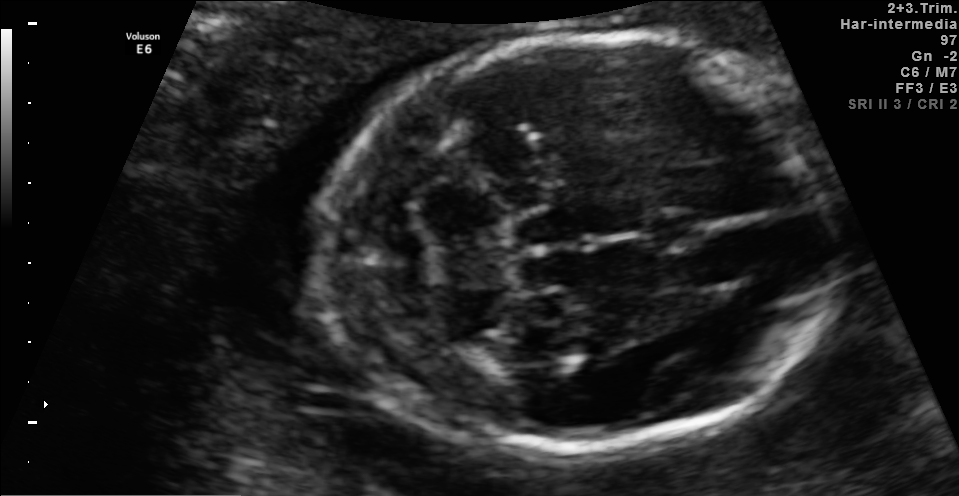
Fetal brain, trans-cerebellum plane. Where is the fetal head?

Head bounding box: [316,36,843,448]